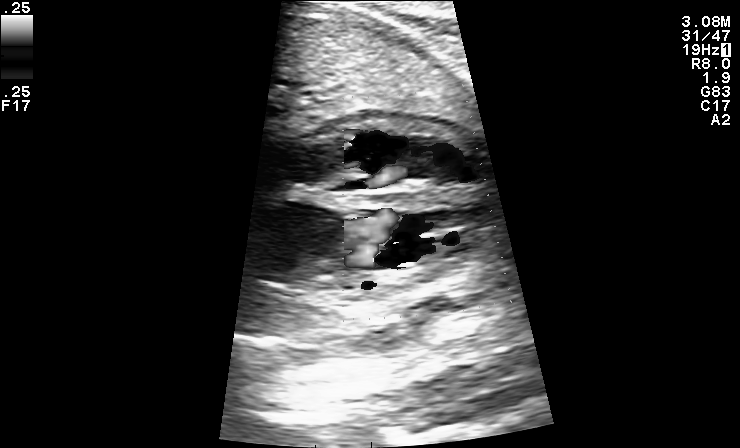
This is a 2D ultrasound frame. Does it show fetal abdomen, fetal brain, fetal femur, fetal thorax, maternal cervix, or other? If it's fetal brain and one of the three standard brain planes (trans-thalamic, trans-cerebellum, trans-ventricular), name which.

Other